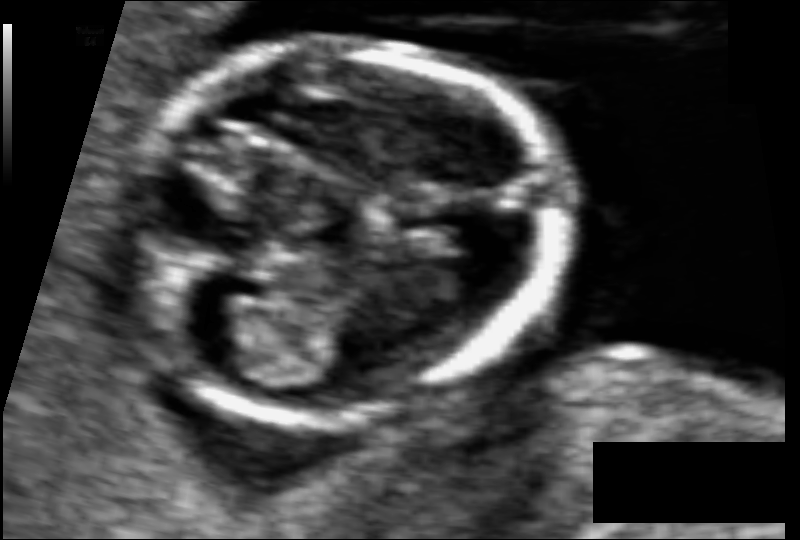
Fetal head ultrasound. Image width: 47.6 mm. Where is the fetal head?

Head bounding box: [118,44,551,421]